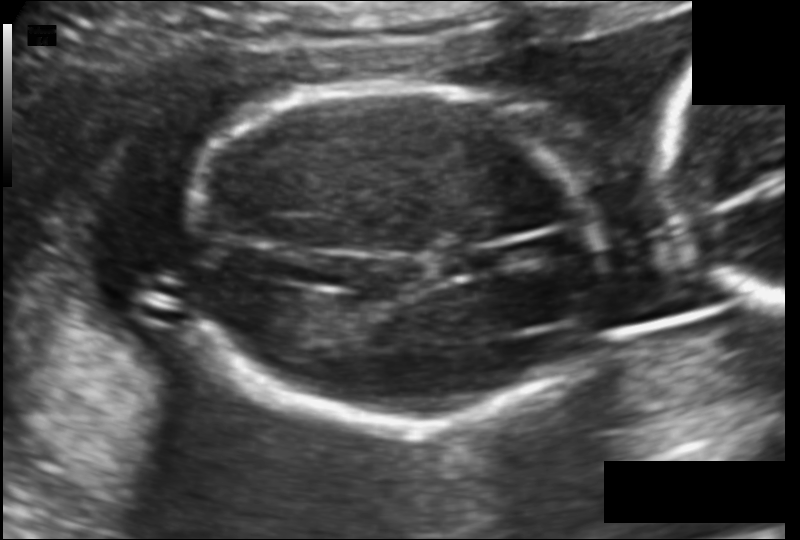
What is the fetal head circumference? Image width is 94.3 mm.

146.4 mm